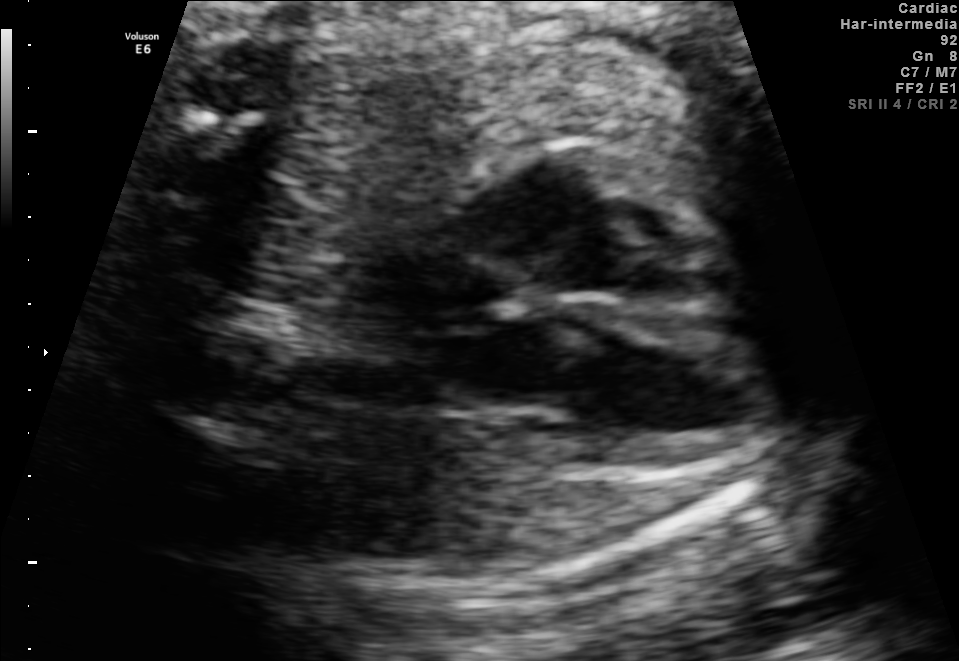
Which standard ultrasound plane is shown: fetal abdomen, fetal brain, fetal femur, fetal thorax, maternal cervix, or other? If it's fetal brain and one of the three standard brain planes (trans-thalamic, trans-cerebellum, trans-ventricular), name which.

Fetal thorax